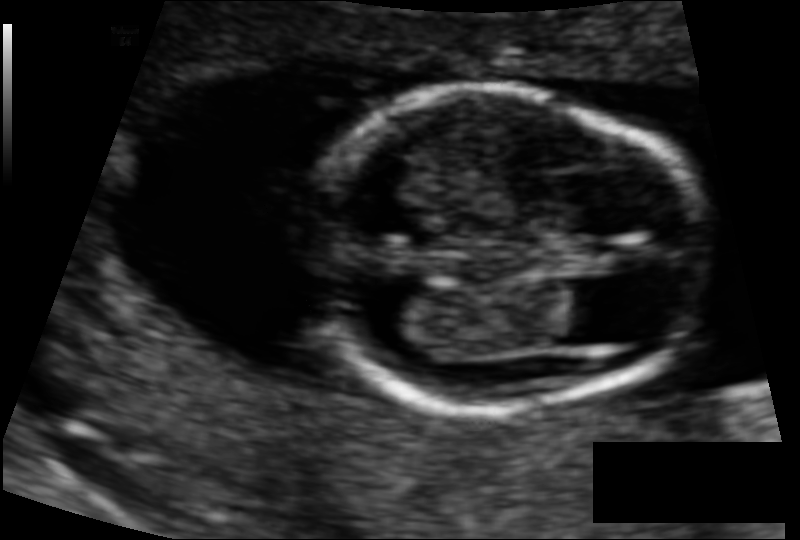
Estimate the fetal head circumference from this 2D ultrasound. Image width: 67.4 mm.

Head circumference: 99.3 mm.